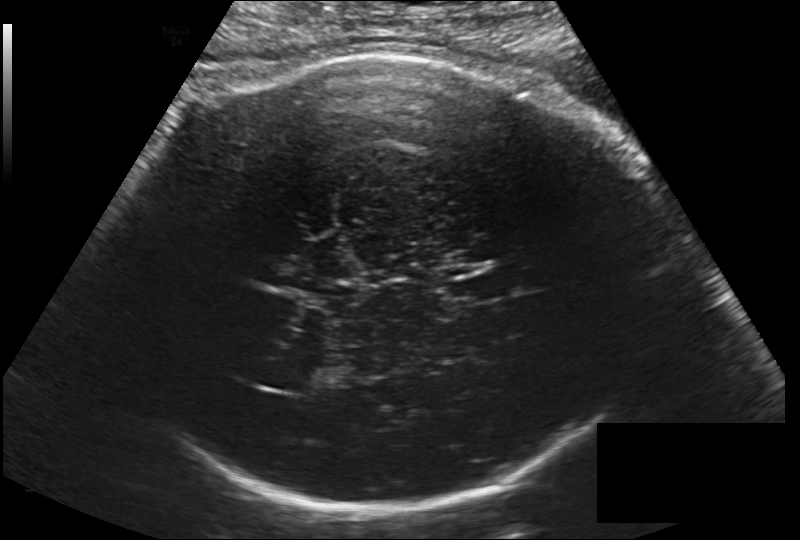
In this fetal head ultrasound, give the bounding box of the cavum septum pellucidum. Image width: 162.2 mm.

[439,268,508,312]